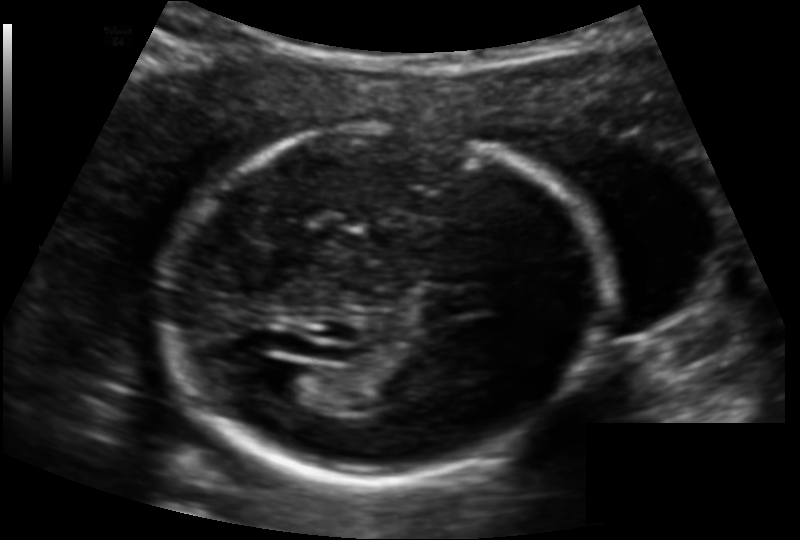
Fetal head ultrasound. Image width: 105.9 mm. Locate the lateral ventricle.

Lateral ventricle: [266,358,330,411]